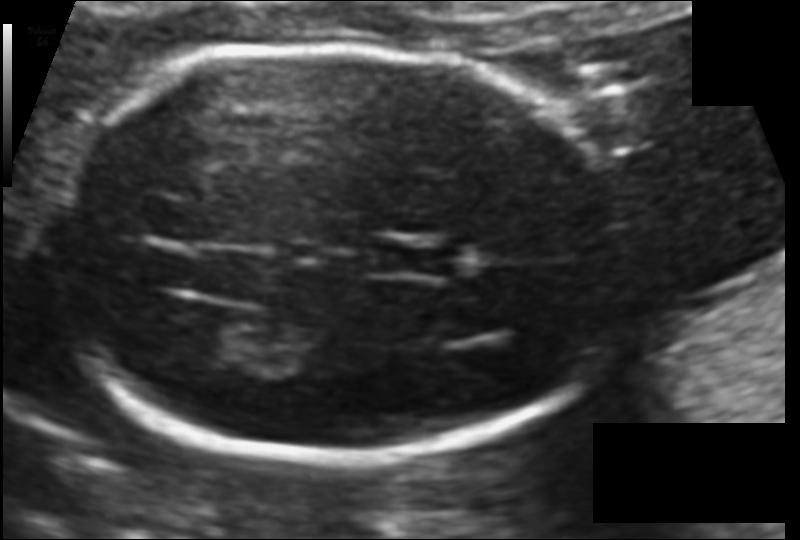
In this fetal head ultrasound, give bounding boxes for the head outline, cavum septum pellucidum (CSP), and lateral ventricle (LV), where visible. Image width: 78.8 mm.

Head: [52,43,625,459]
CSP: [383,242,456,278]
Lateral ventricle: [165,307,254,367]